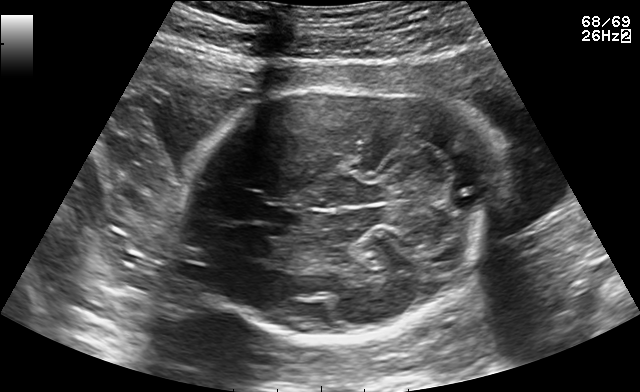
Fetal brain, trans-cerebellum plane. Locate the fetal head and, if visible, the cavum septum pellucidum (CSP) and lateral ventricle (LV). Give bounding boxes as [x1,y1,x2,y2].

Head: [177,78,507,337]